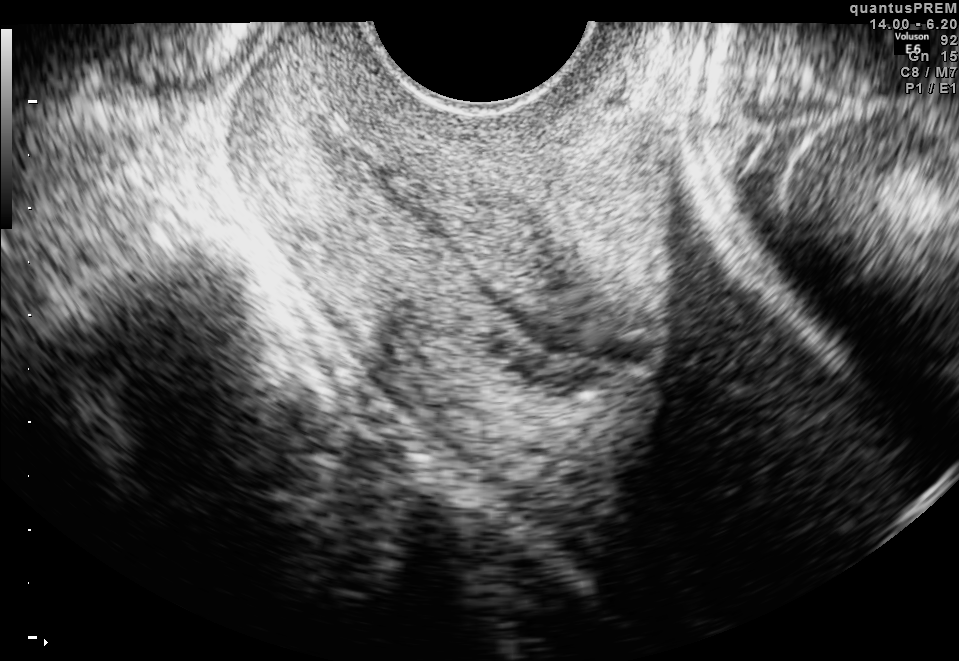
Identify the standard plane in this ultrasound image: fetal abdomen, fetal brain, fetal femur, fetal thorax, maternal cervix, or other. If it's fetal brain and one of the three standard brain planes (trans-thalamic, trans-cerebellum, trans-ventricular), name which.

Maternal cervix